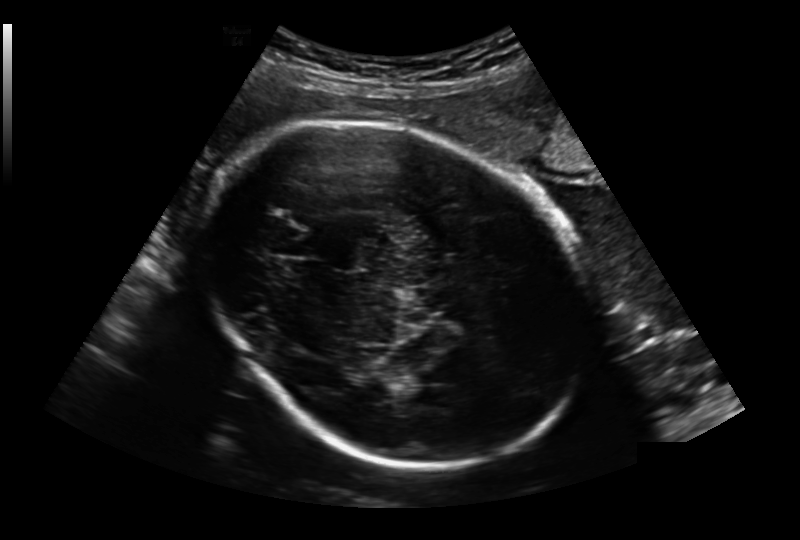
Estimate the fetal head circumference from this 2D ultrasound.

Head circumference: 272.9 mm (image width 188.7 mm).